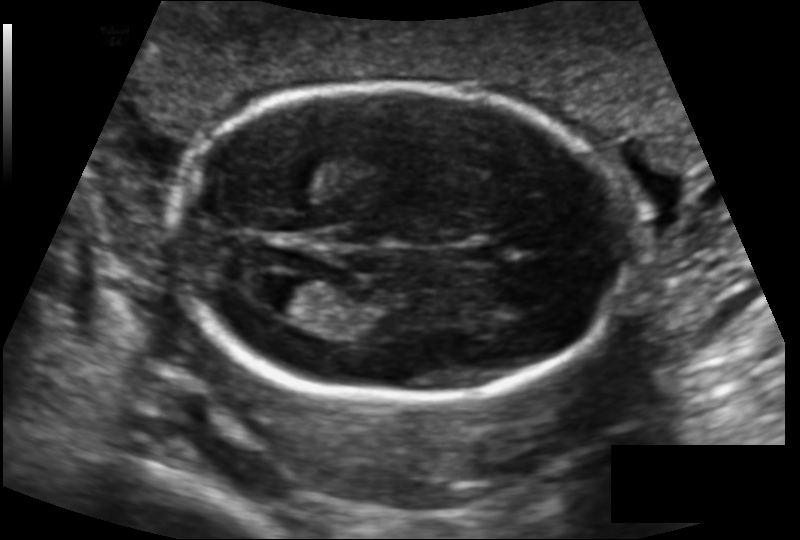
What is the fetal head circumference? Image width is 104.8 mm.

165.4 mm